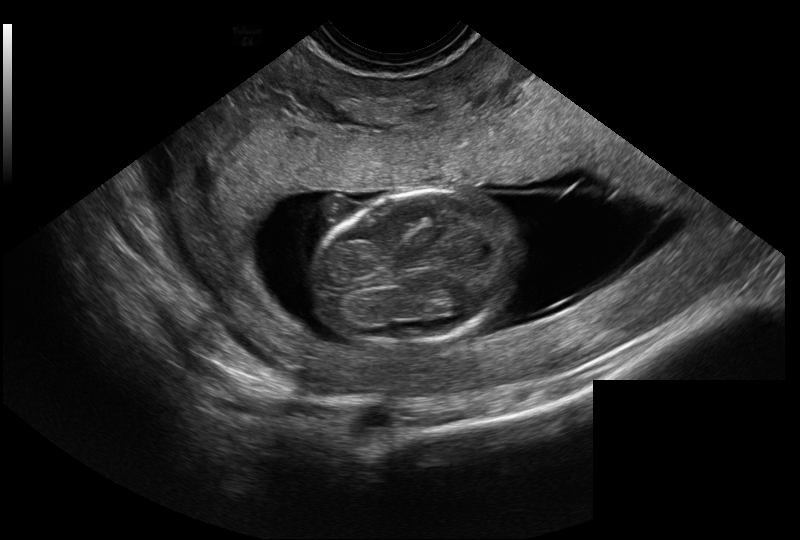
Fetal head ultrasound. Image width: 102.5 mm. Locate the fetal head.

Head: [317,190,521,346]